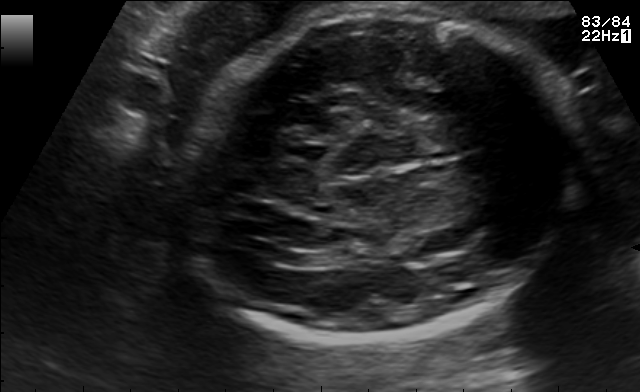
In this fetal brain, trans-ventricular plane, give bounding boxes for the head outline, cavum septum pellucidum (CSP), and lateral ventricle (LV), where visible.

Head: [176,7,578,345]